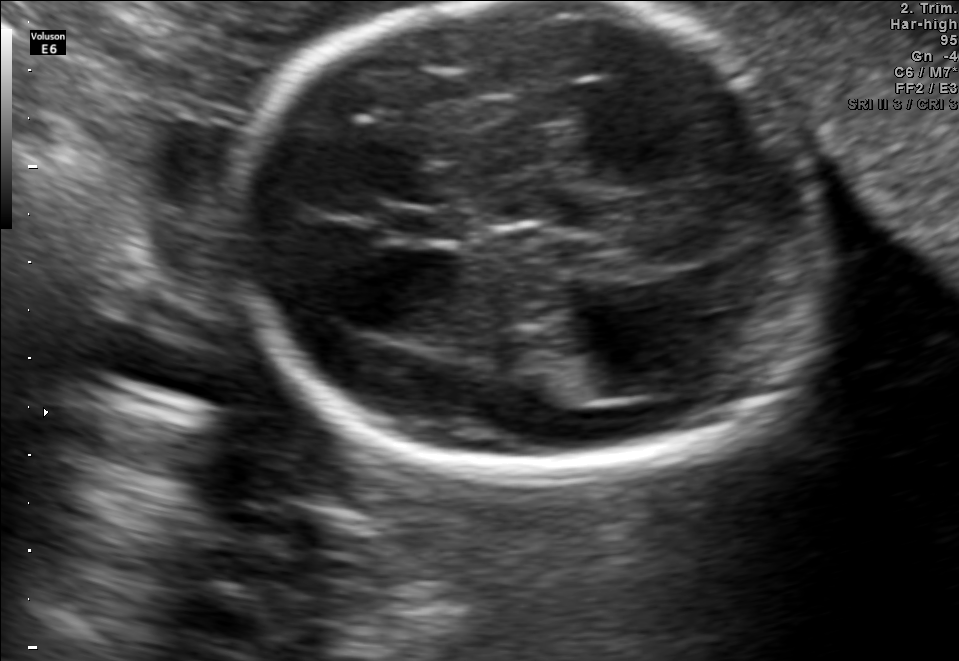
In this fetal brain, trans-thalamic plane, give the bounding box of the lateral ventricle.

[551,342,677,404]